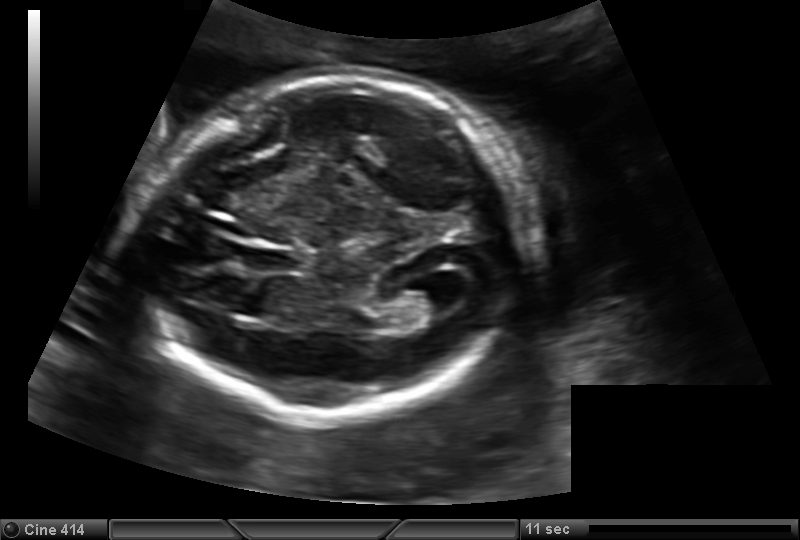
From this fetal ultrasound, estimate the head circumference (image width 120.0 mm).

Head circumference: 183.5 mm.